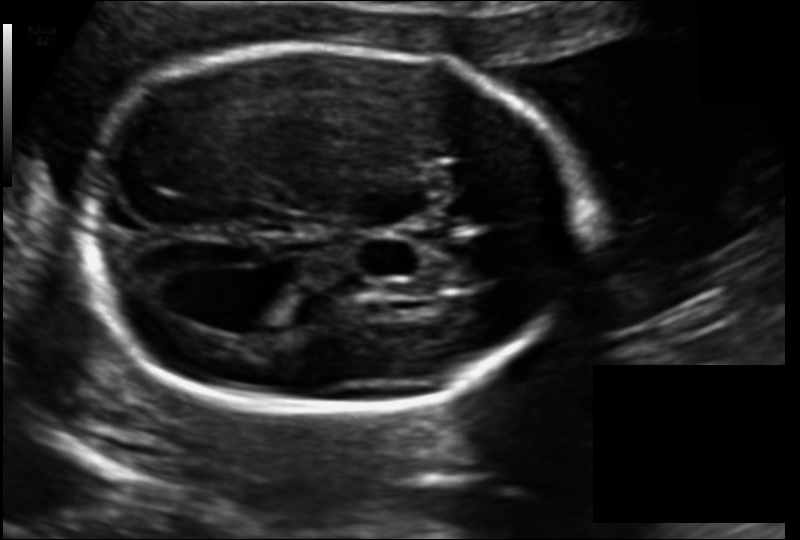
Estimate the fetal head circumference from this 2D ultrasound. Image width: 102.4 mm.

Head circumference: 182.7 mm.